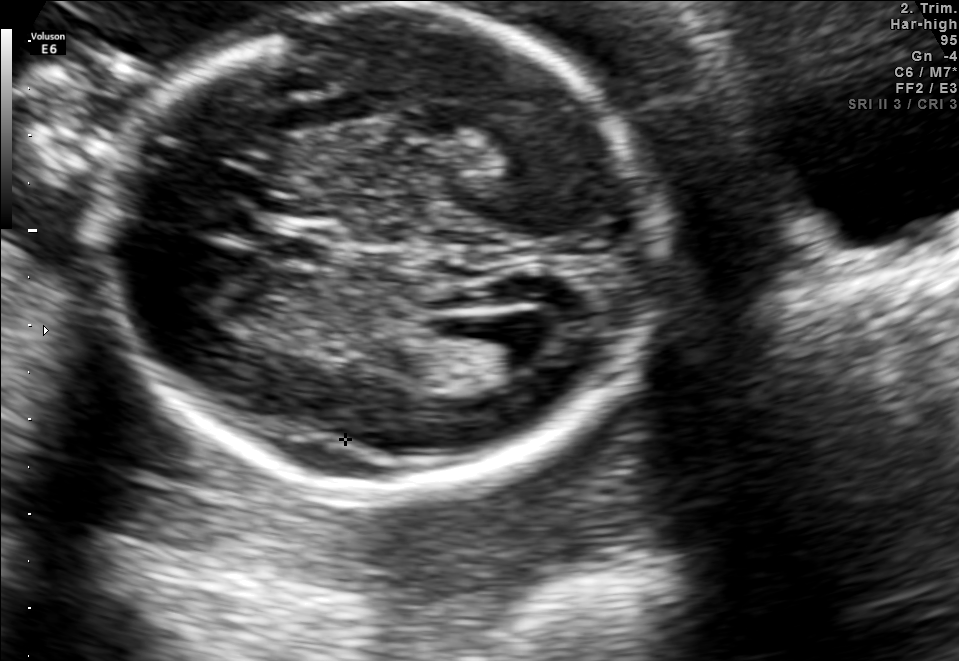
In this fetal brain, trans-ventricular plane, give the bounding box of the fetal head.

[96,4,673,499]